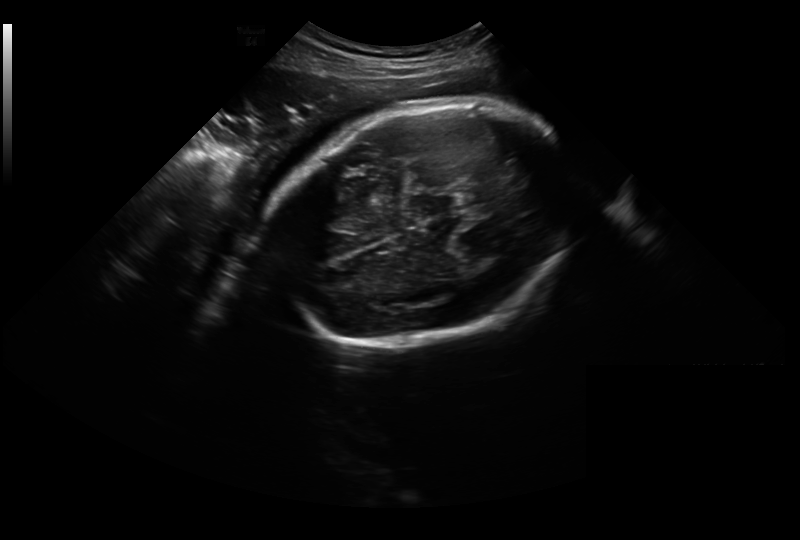
Estimate the fetal head circumference from this 2D ultrasound.

Head circumference: 288.2 mm (image width 261.1 mm).